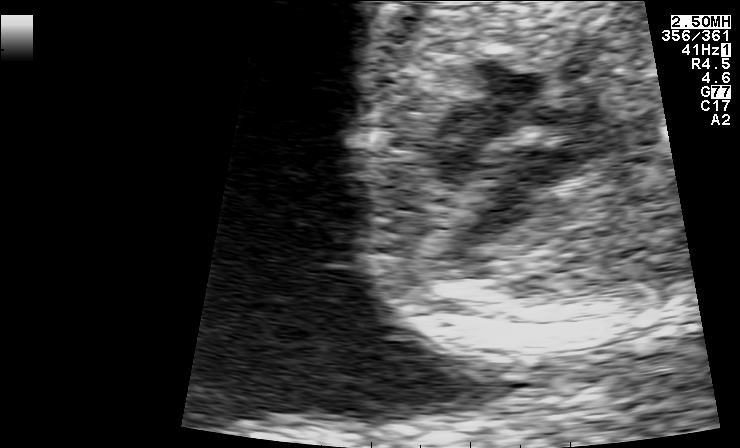
This is a 2D ultrasound frame. Does it show fetal abdomen, fetal brain, fetal femur, fetal thorax, maternal cervix, or other? If it's fetal brain and one of the three standard brain planes (trans-thalamic, trans-cerebellum, trans-ventricular), name which.

Fetal thorax